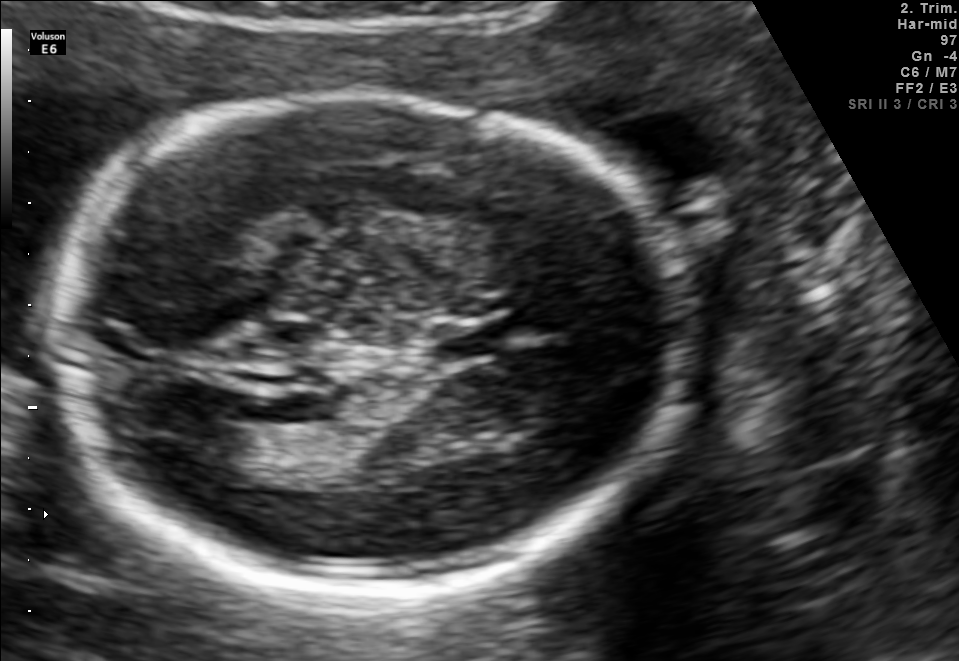
Fetal brain, trans-thalamic plane. Where is the fetal head?

Head bounding box: [58,95,681,592]